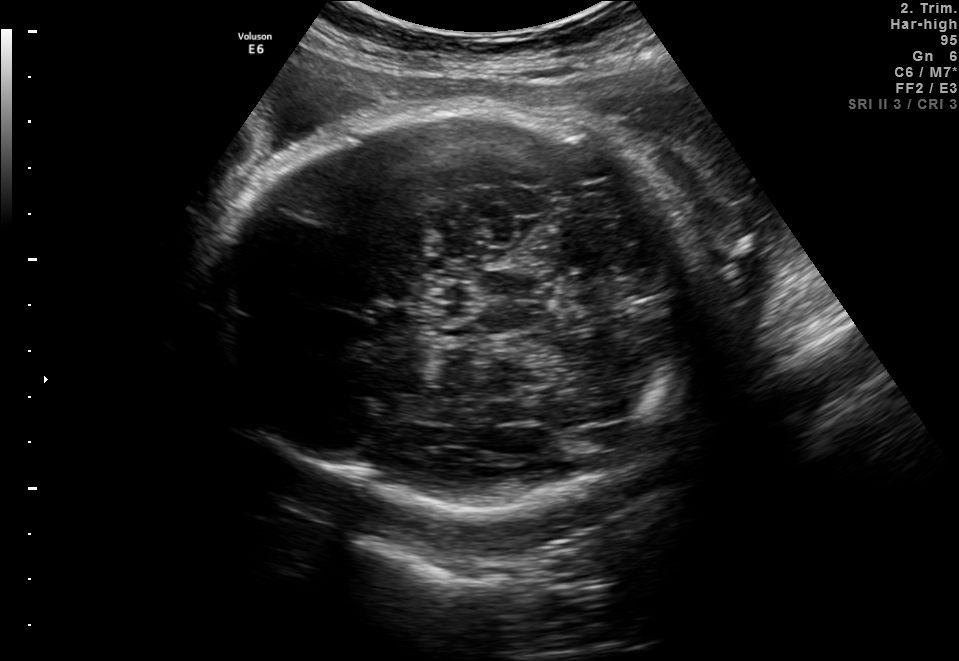
Fetal brain, trans-thalamic plane. Locate the fetal head and, if visible, the cavum septum pellucidum (CSP) and lateral ventricle (LV). Give bounding boxes as [x1,y1,x2,y2].

Head: [207,102,694,515]